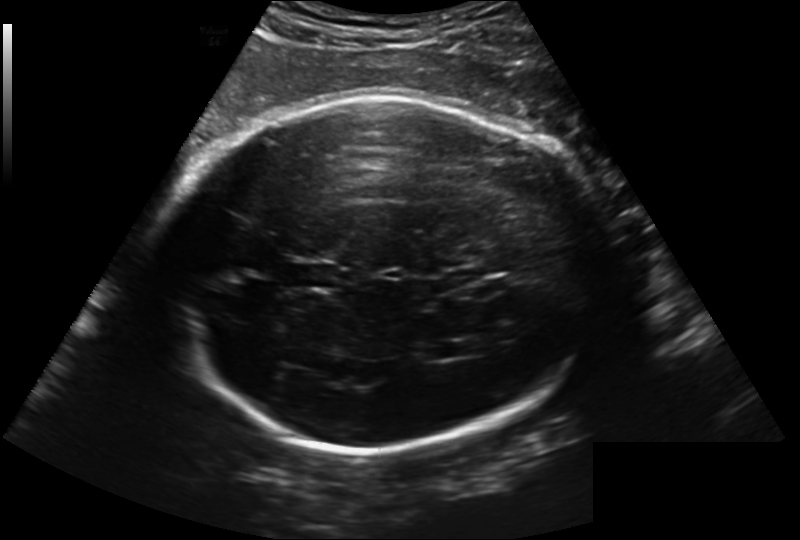
Fetal head ultrasound. Image width: 192.7 mm. Locate the fetal head.

Head: [166,96,614,450]